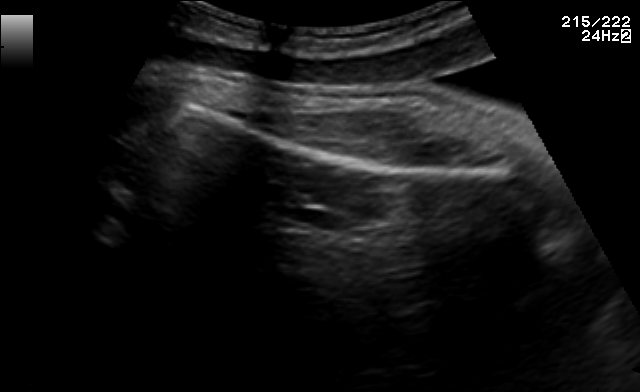
This is a 2D ultrasound frame. Does it show fetal abdomen, fetal brain, fetal femur, fetal thorax, maternal cervix, or other? If it's fetal brain and one of the three standard brain planes (trans-thalamic, trans-cerebellum, trans-ventricular), name which.

Fetal femur